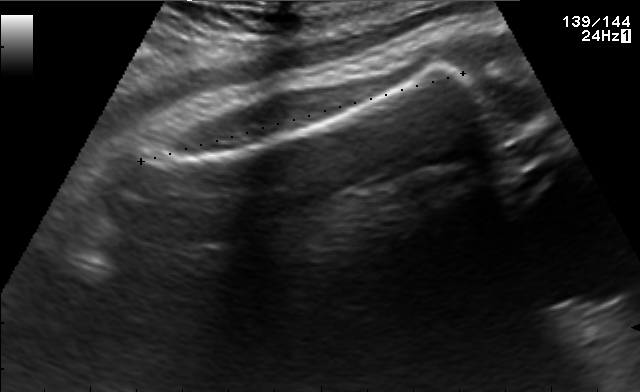
Classify this ultrasound image as one of these — fetal abdomen, fetal brain, fetal femur, fetal thorax, maternal cervix, or other. If it's fetal brain and one of the three standard brain planes (trans-thalamic, trans-cerebellum, trans-ventricular), name which.

Fetal femur